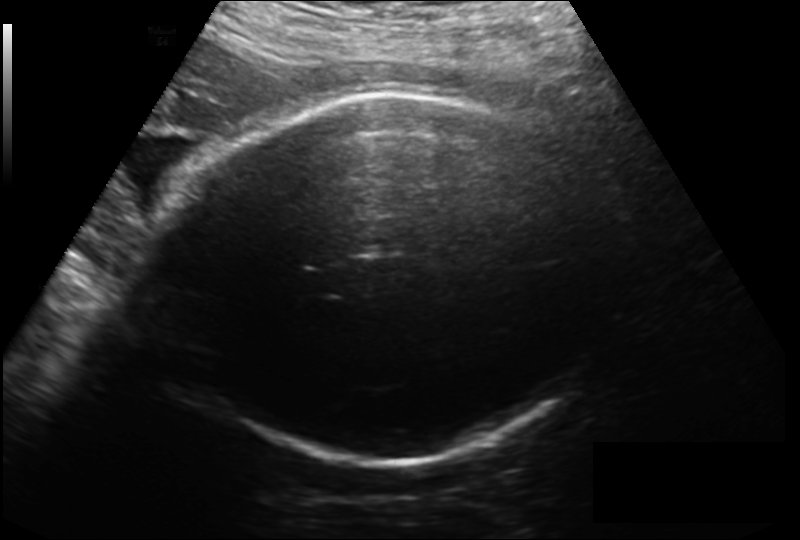
In this fetal head ultrasound, give bounding boxes for the head outline, cavum septum pellucidum (CSP), and lateral ventricle (LV), where visible. Image width: 171.5 mm.

Head: [159,94,609,462]